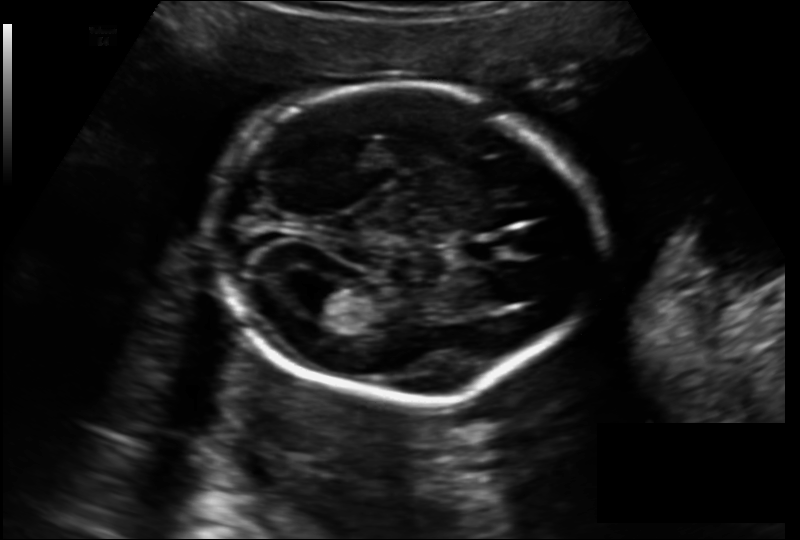
Estimate the fetal head circumference from this 2D ultrasound. Image width: 125.9 mm.

Head circumference: 180.6 mm.